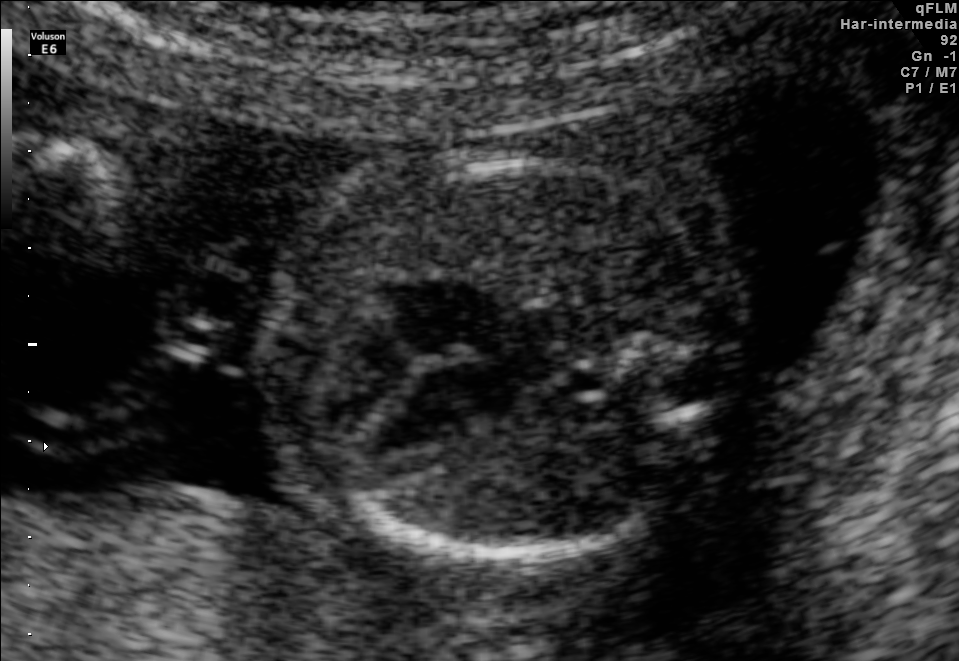
This is a 2D ultrasound frame. Does it show fetal abdomen, fetal brain, fetal femur, fetal thorax, maternal cervix, or other? If it's fetal brain and one of the three standard brain planes (trans-thalamic, trans-cerebellum, trans-ventricular), name which.

Fetal thorax